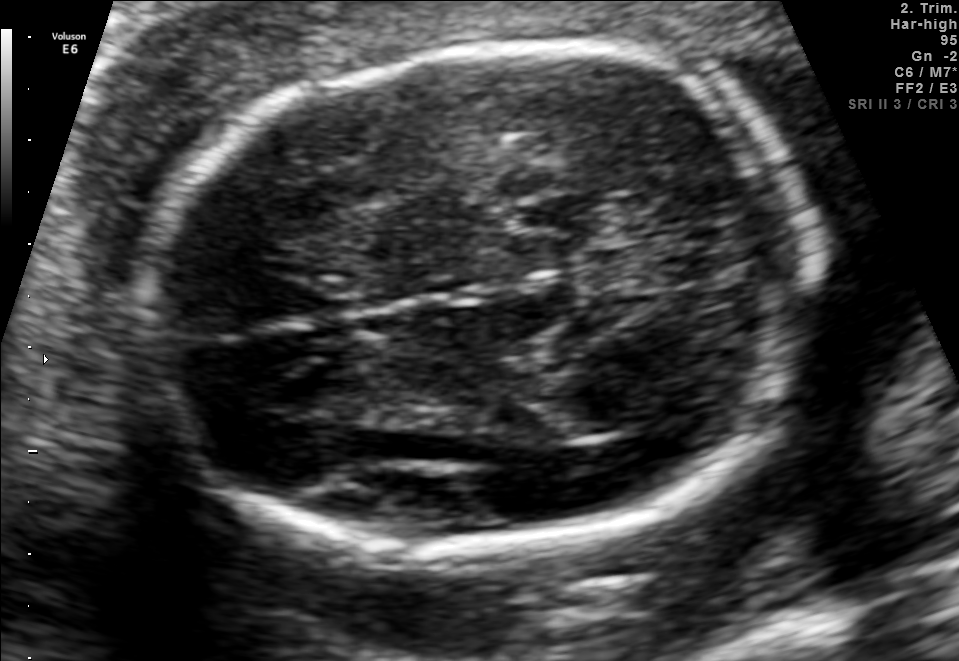
Fetal brain, trans-thalamic plane. Locate the fetal head and, if visible, the cavum septum pellucidum (CSP) and lateral ventricle (LV). Give bounding boxes as [x1,y1,x2,y2].

Head: [134,47,813,548]
Lateral ventricle: [527,381,640,448]